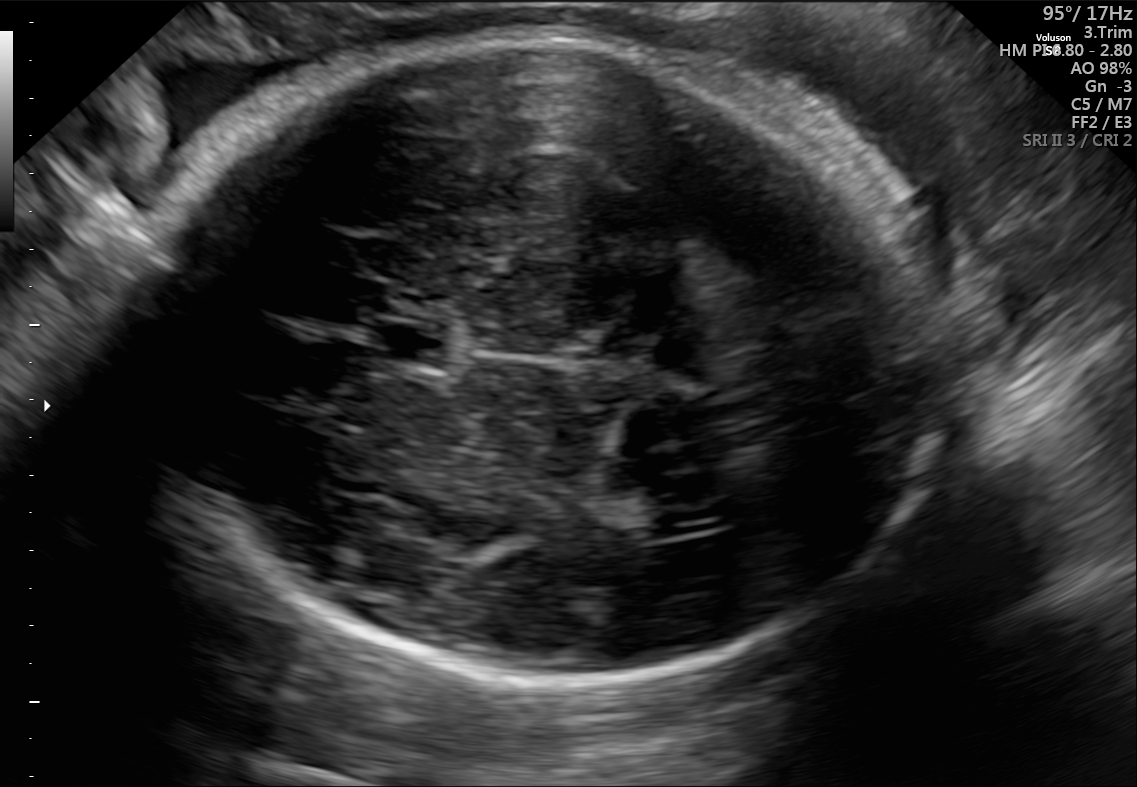
In this fetal brain, trans-ventricular plane, give the bounding box of the cavum septum pellucidum.

[370,318,437,366]